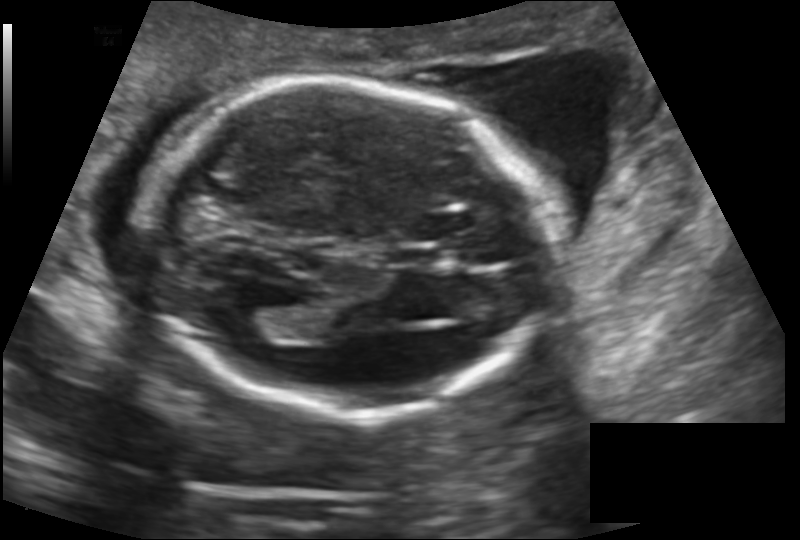
In this fetal head ultrasound, give the bounding box of the cavum septum pellucidum. Image width: 116.4 mm.

[389,247,442,268]